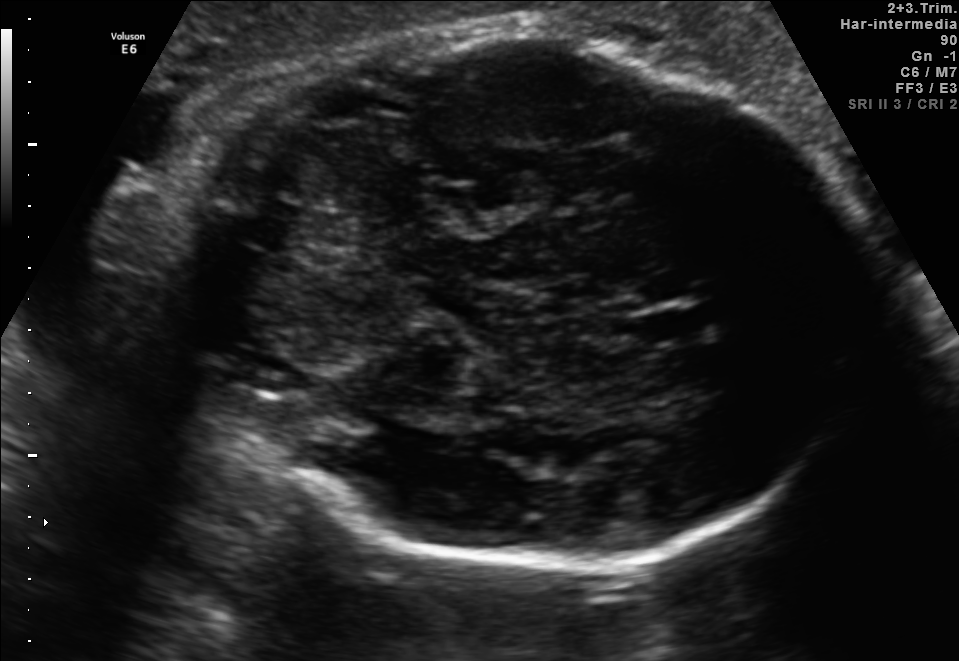
In this fetal brain, trans-cerebellum plane, give the bounding box of the cavum septum pellucidum.

[625,297,709,355]